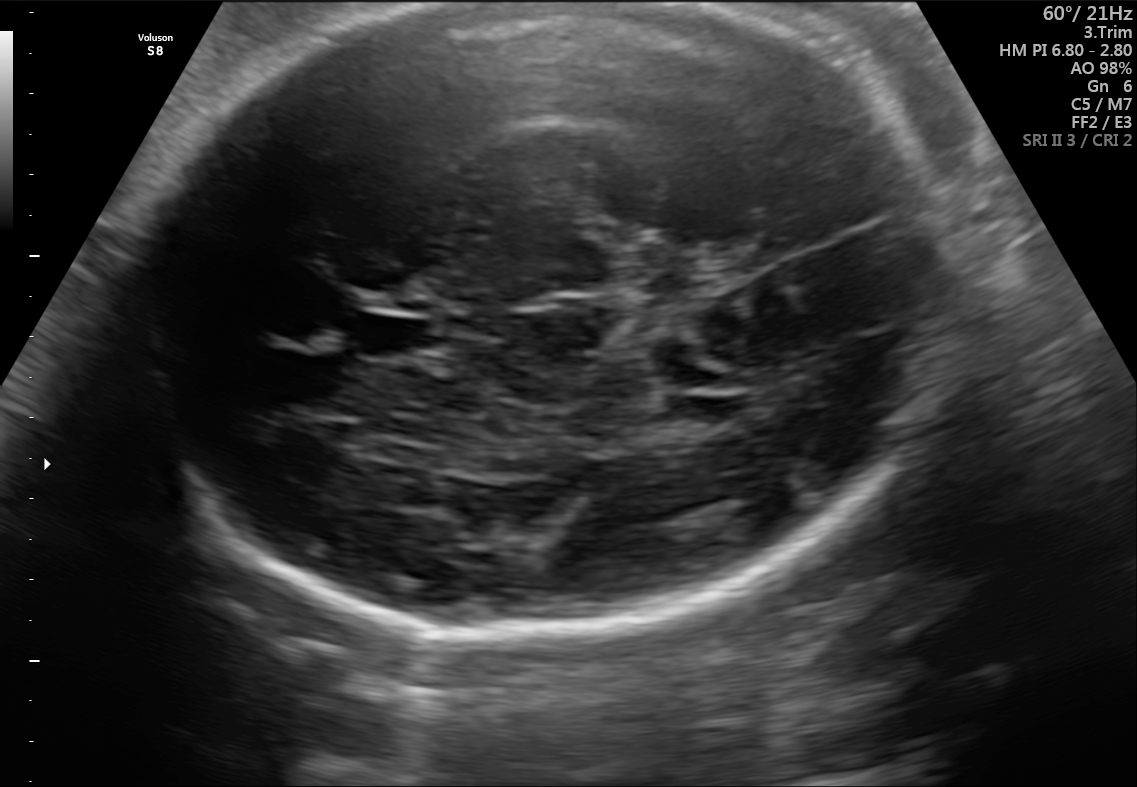
Fetal brain, trans-thalamic plane. Locate the fetal head.

Head: [128,4,950,645]